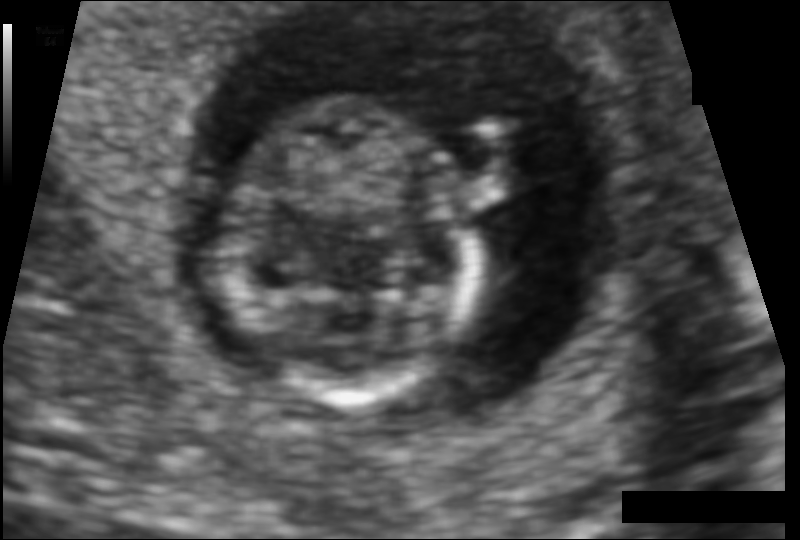
Fetal head ultrasound. Image width: 63.9 mm. Give [x1,y1,x2,y2] bounding boxes for each visible structure among: fetal head, CSP, LV.

Head: [221,98,475,401]